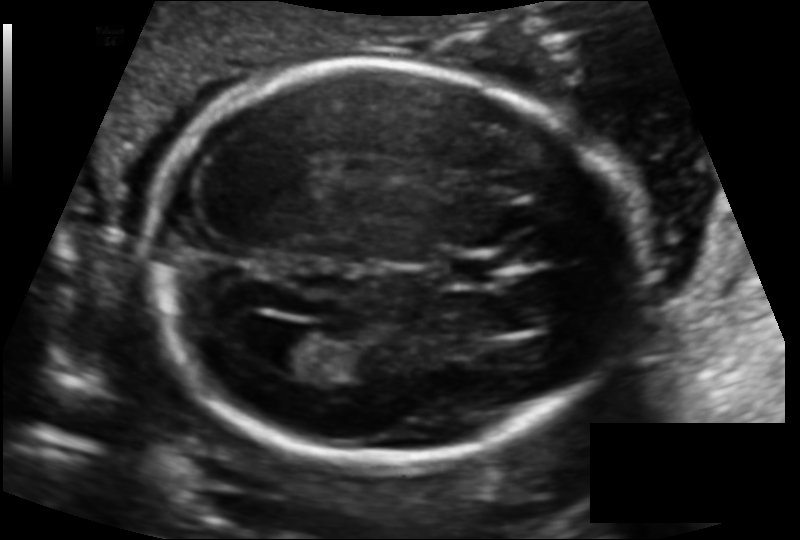
Fetal head ultrasound. Image width: 100.1 mm. Locate the cavum septum pellucidum.

CSP: [445,254,504,286]